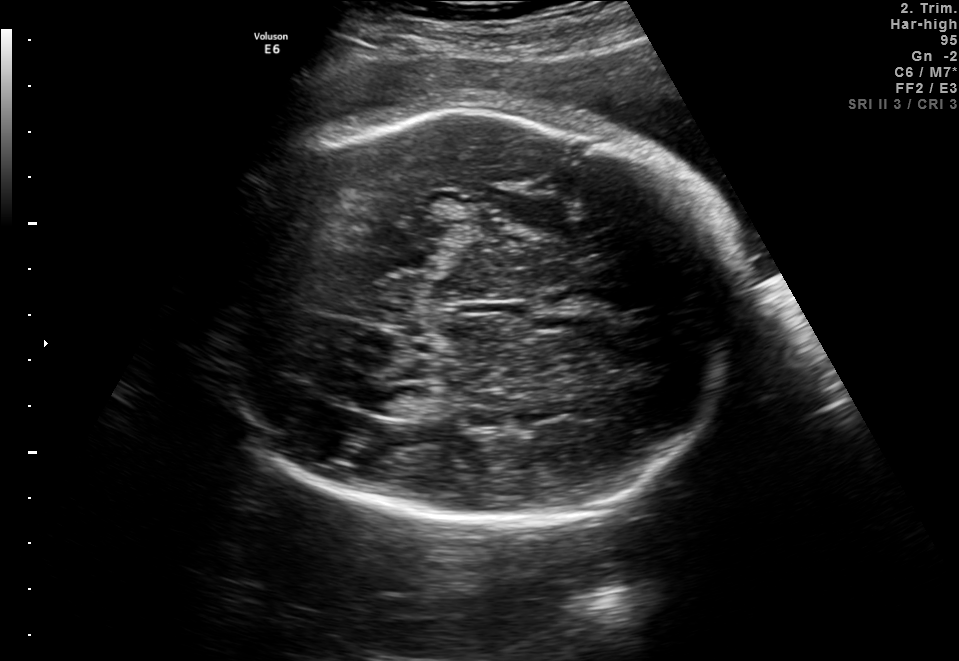
Fetal brain, trans-thalamic plane. Locate the fetal head.

Head: [201,111,744,532]